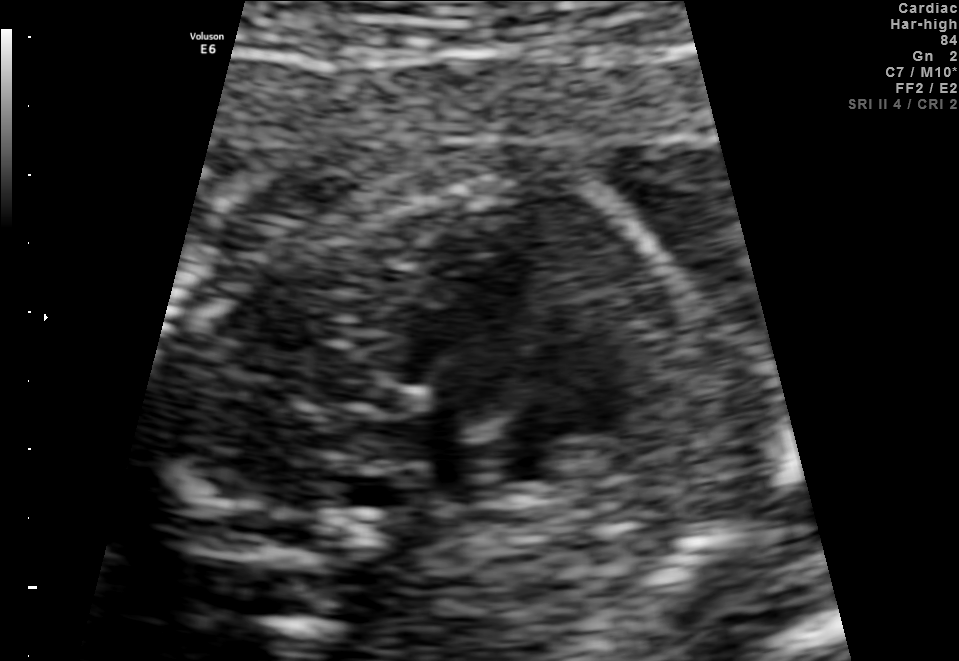
This is a 2D ultrasound frame. Does it show fetal abdomen, fetal brain, fetal femur, fetal thorax, maternal cervix, or other? If it's fetal brain and one of the three standard brain planes (trans-thalamic, trans-cerebellum, trans-ventricular), name which.

Fetal thorax